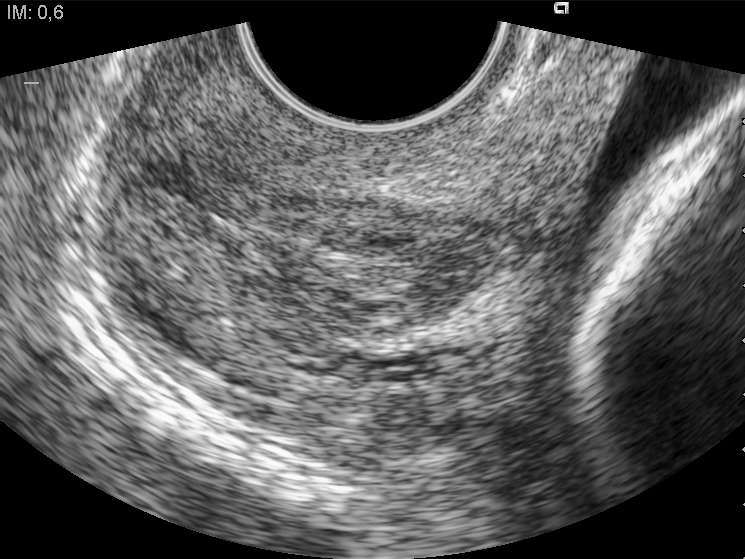
Which standard ultrasound plane is shown: fetal abdomen, fetal brain, fetal femur, fetal thorax, maternal cervix, or other? If it's fetal brain and one of the three standard brain planes (trans-thalamic, trans-cerebellum, trans-ventricular), name which.

Maternal cervix